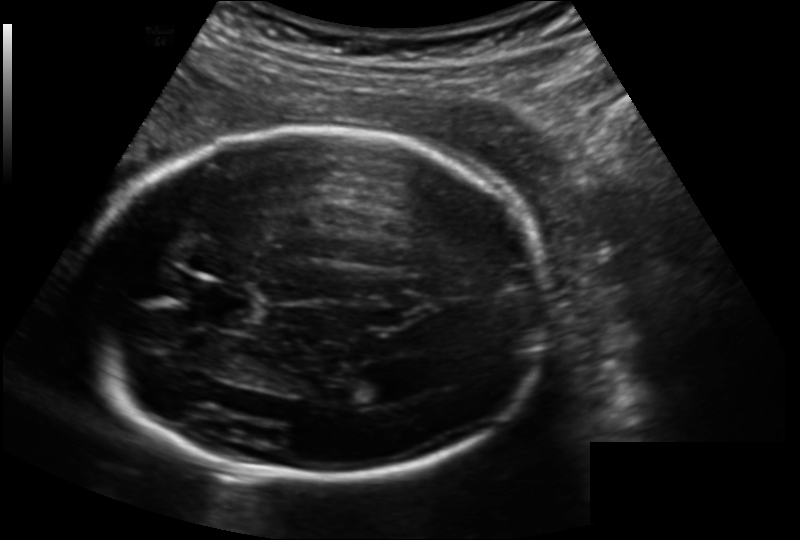
What is the fetal head circumference? Image width is 130.8 mm.

219.1 mm